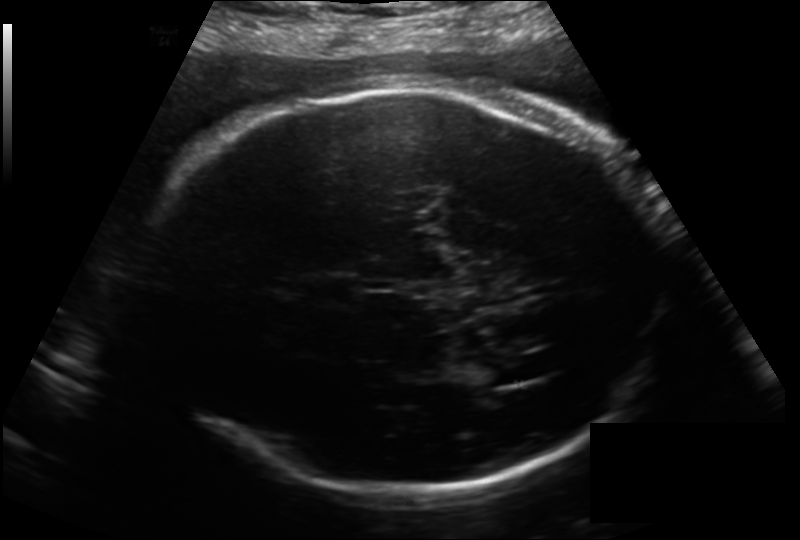
In this fetal head ultrasound, give the bounding box of the fetal head. Image width: 171.3 mm.

[148,84,660,500]